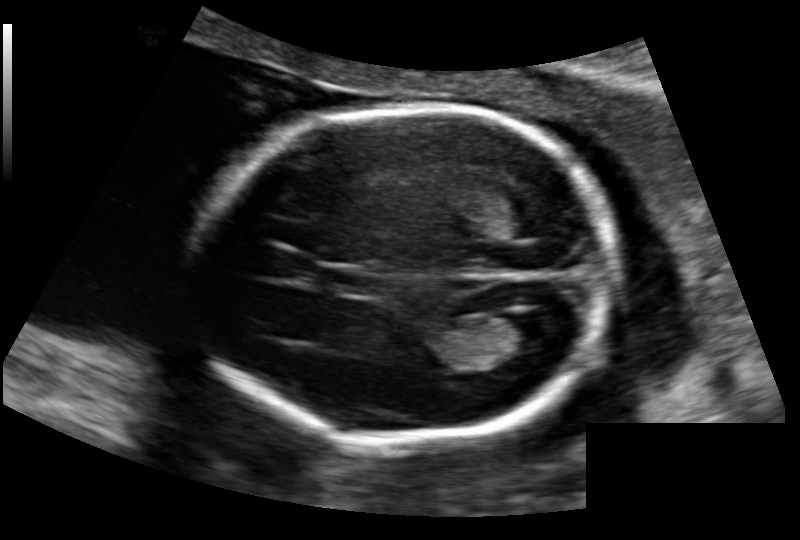
Fetal head ultrasound. Image width: 108.9 mm. Where is the fetal head?

Head bounding box: [189,108,615,440]